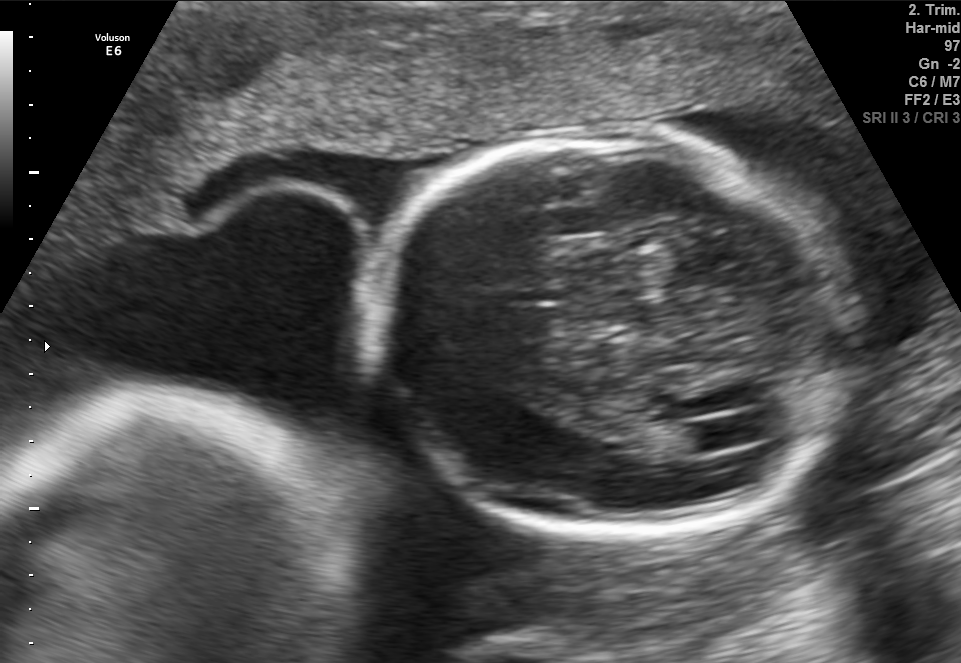
Fetal brain, trans-ventricular plane. Locate the fetal head and, if visible, the cavum septum pellucidum (CSP) and lateral ventricle (LV). Give bounding boxes as [x1,y1,x2,y2].

Head: [354,124,870,541]
Lateral ventricle: [682,412,753,456]